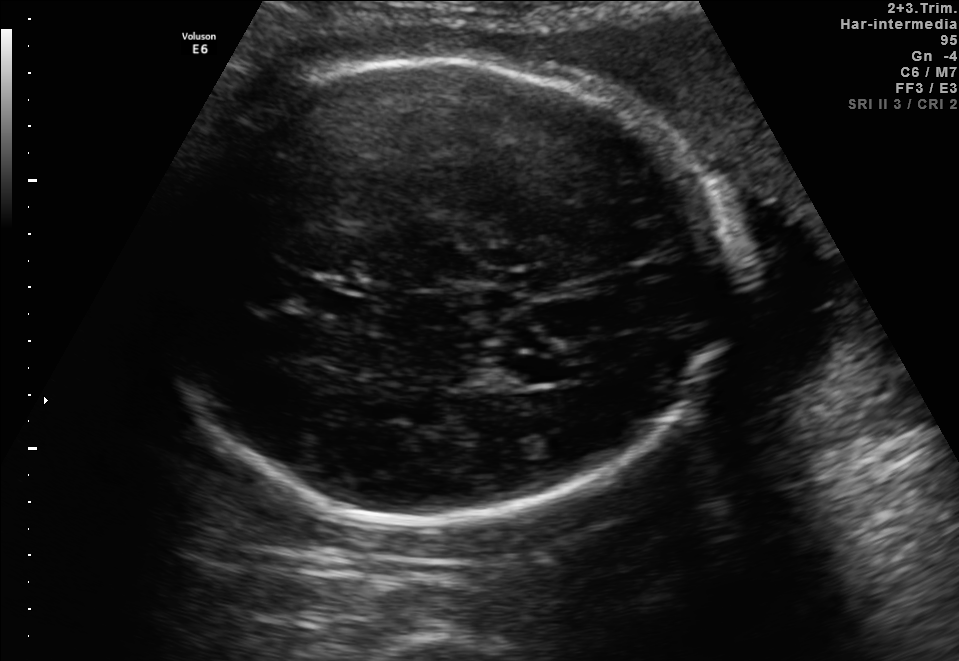
Fetal brain, trans-thalamic plane. Locate the fetal head.

Head: [139,61,742,524]